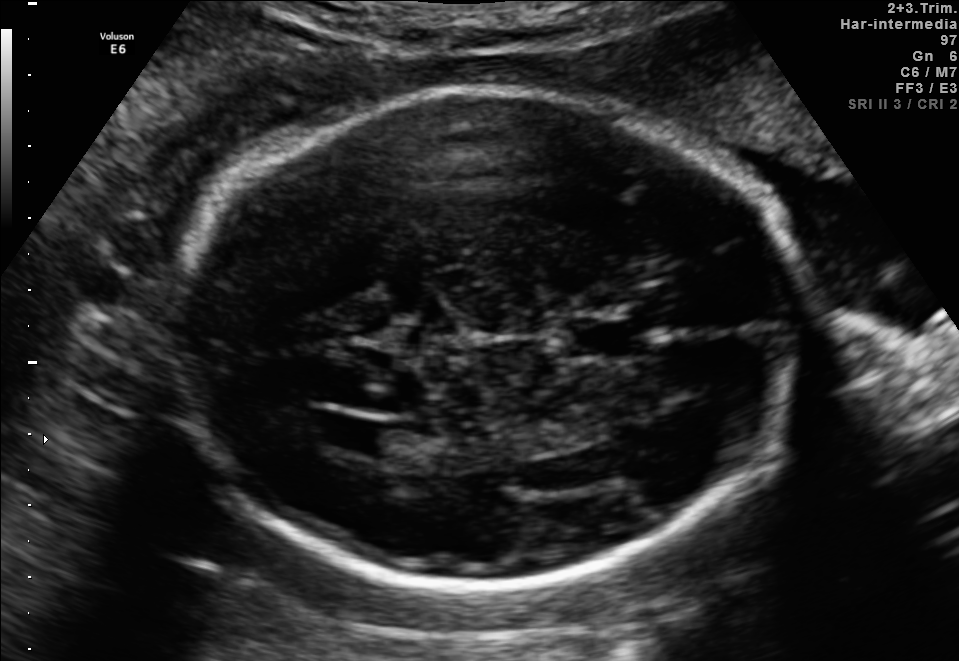
Fetal brain, trans-ventricular plane. Where is the cavum septum pellucidum?

CSP bounding box: [554,321,641,355]